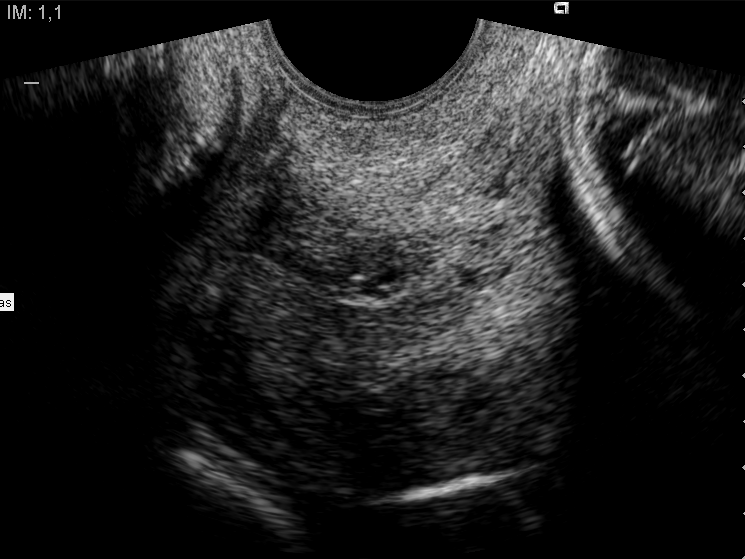
Classify this ultrasound image as one of these — fetal abdomen, fetal brain, fetal femur, fetal thorax, maternal cervix, or other. If it's fetal brain and one of the three standard brain planes (trans-thalamic, trans-cerebellum, trans-ventricular), name which.

Maternal cervix